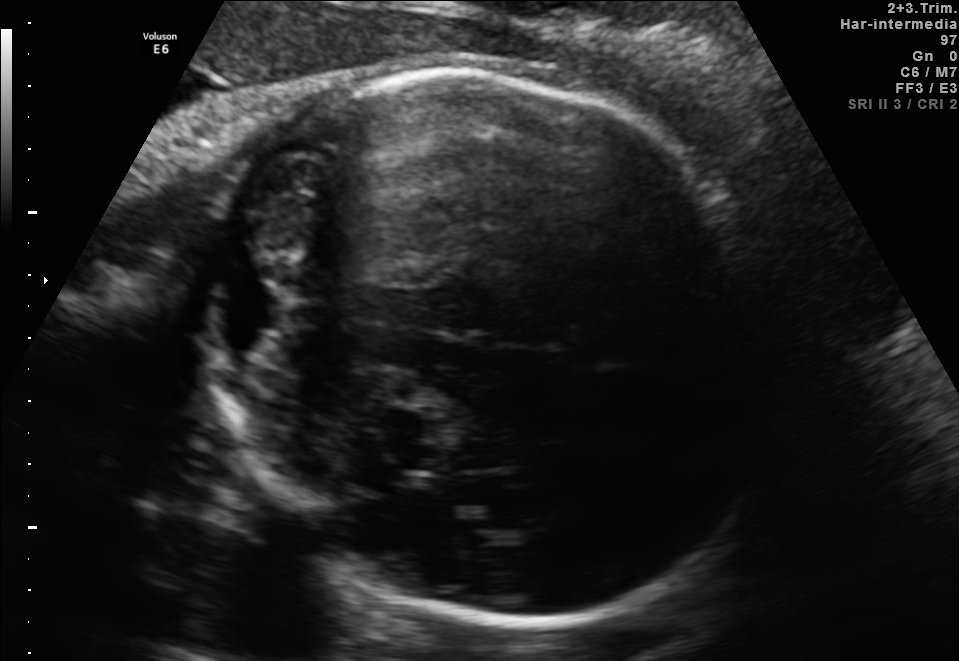
In this fetal brain, trans-cerebellum plane, give the bounding box of the fetal head.

[209,73,772,626]